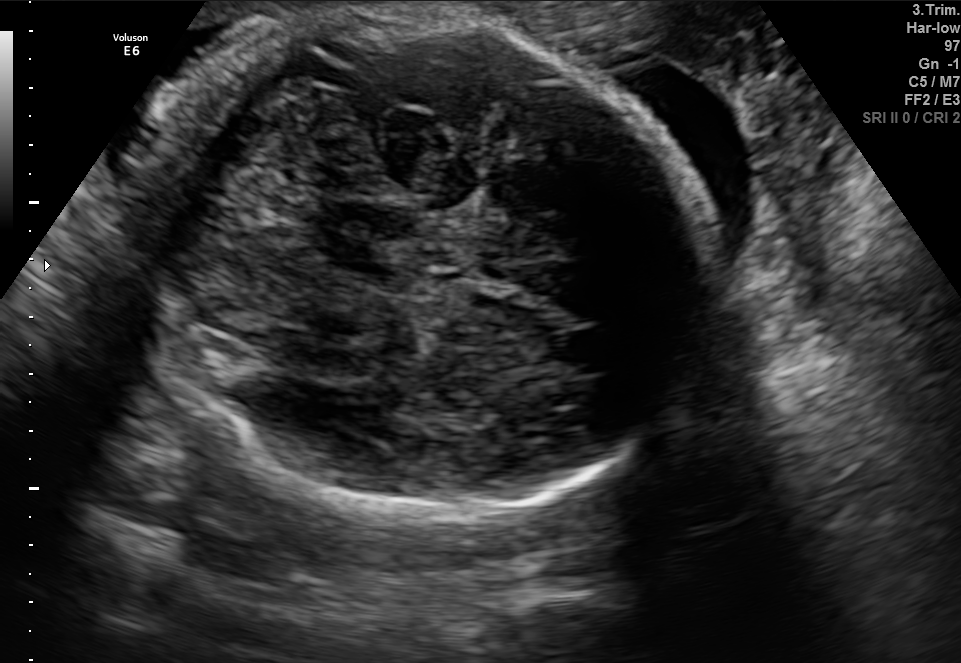
Fetal brain, trans-cerebellum plane. Give [x1,y1,x2,y2] bounding boxes for each visible structure among: fetal head, CSP, LV.

Head: [118,17,698,510]